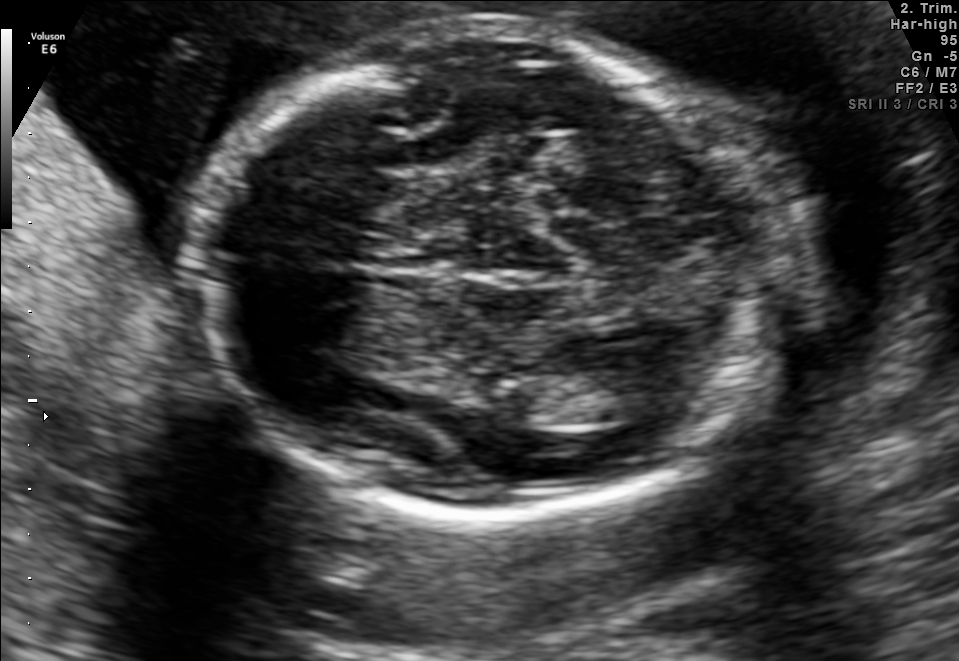
Fetal brain, trans-thalamic plane. Locate the lateral ventricle.

Lateral ventricle: [559,363,678,431]